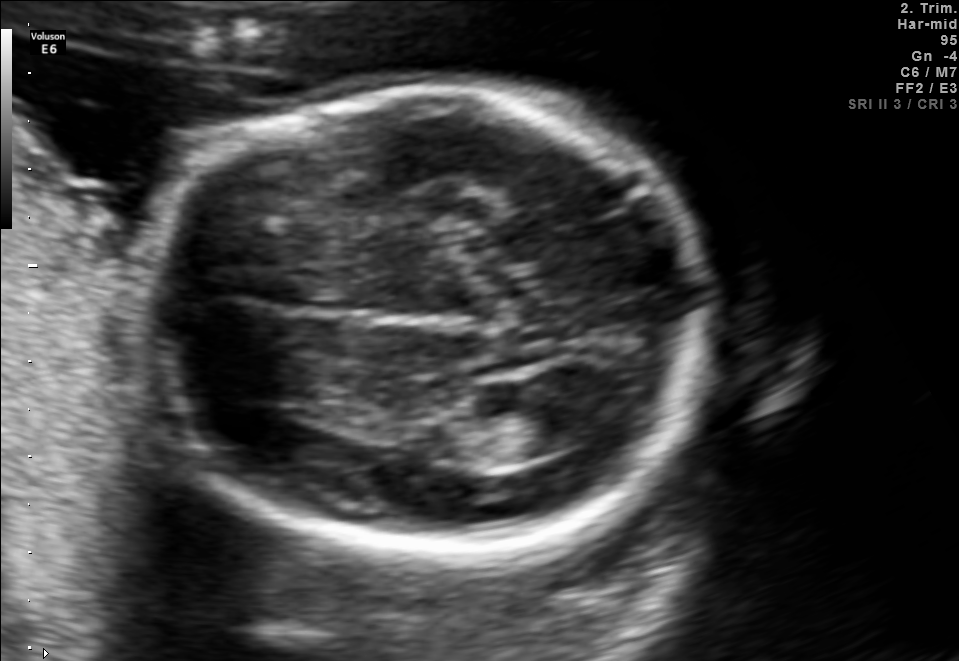
Fetal brain, trans-ventricular plane. Where is the fetal head?

Head bounding box: [135,77,730,570]